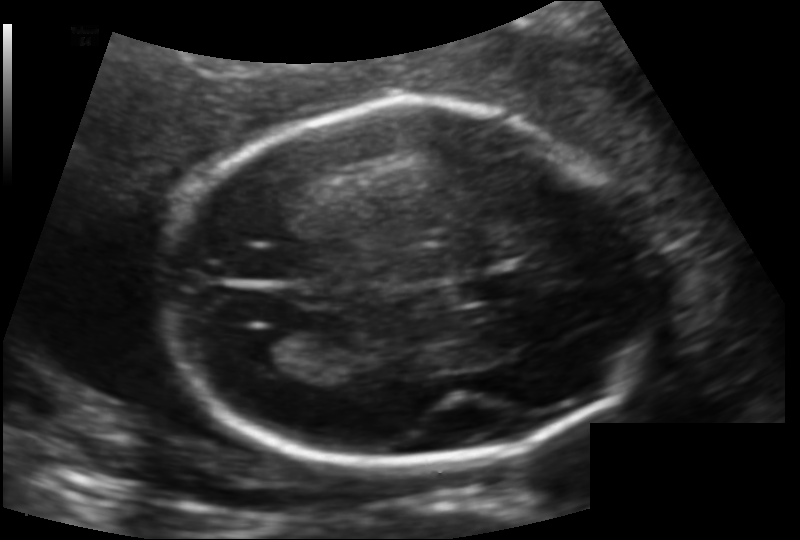
From this fetal ultrasound, estimate the head circumference (image width 106.2 mm).

Head circumference: 185.7 mm.